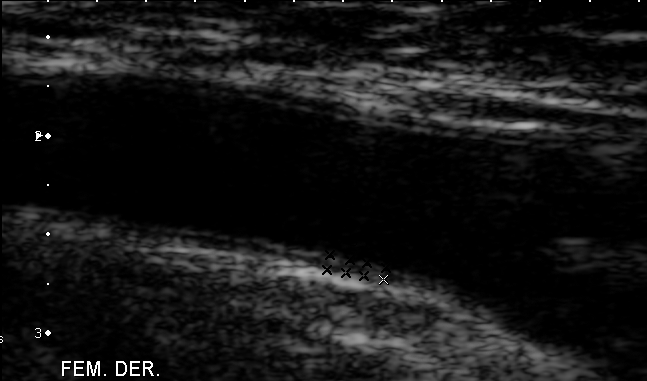
Identify the standard plane in this ultrasound image: fetal abdomen, fetal brain, fetal femur, fetal thorax, maternal cervix, or other. If it's fetal brain and one of the three standard brain planes (trans-thalamic, trans-cerebellum, trans-ventricular), name which.

Other